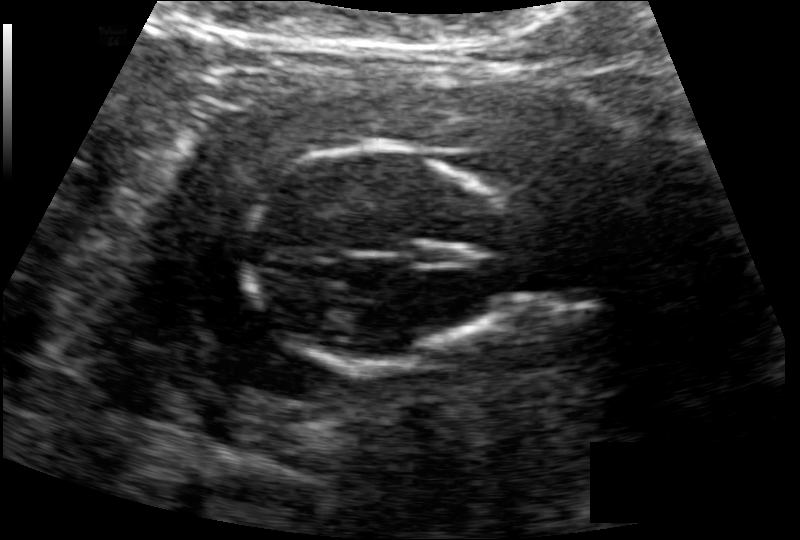
Fetal head ultrasound. Image width: 100.6 mm. Give [x1,y1,x2,y2] bounding boxes for each visible structure among: fetal head, CSP, LV.

Head: [246,145,507,365]